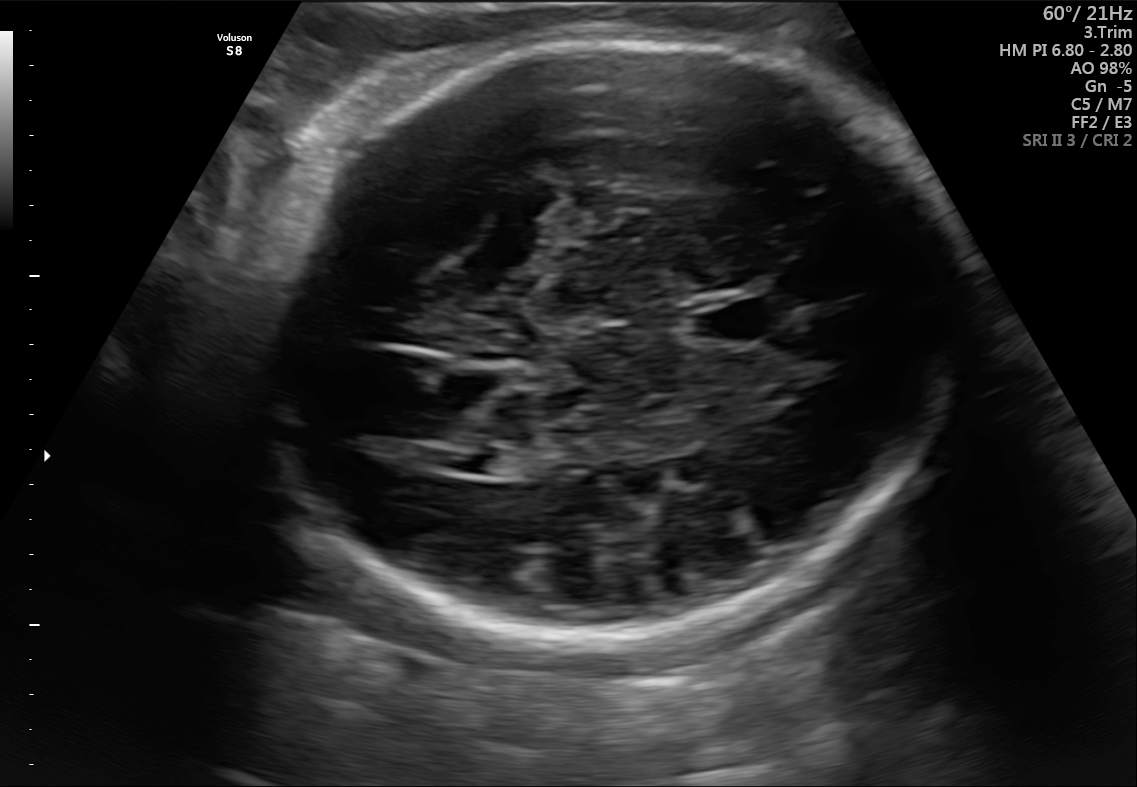
Fetal brain, trans-ventricular plane. Locate the lateral ventricle.

Lateral ventricle: [446,448,500,476]